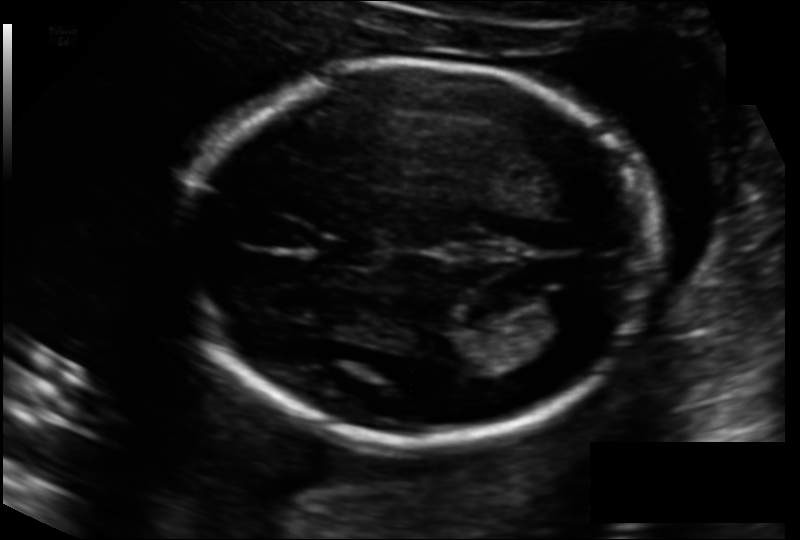
What is the fetal head circumference? Image width is 106.6 mm.

182.9 mm